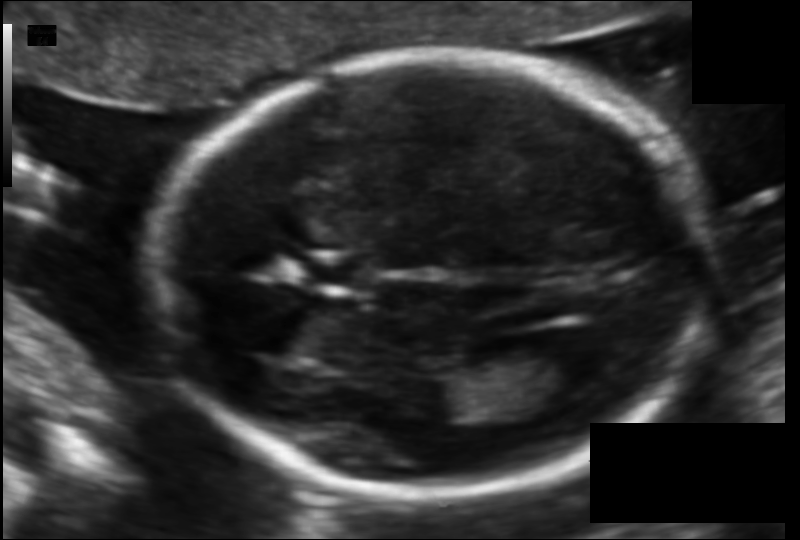
In this fetal head ultrasound, give bounding boxes for the head outline, cavum septum pellucidum (CSP), and lateral ventricle (LV), where visible. Image width: 83.8 mm.

Head: [158,53,706,500]
CSP: [306,254,374,289]
Lateral ventricle: [517,324,614,407]